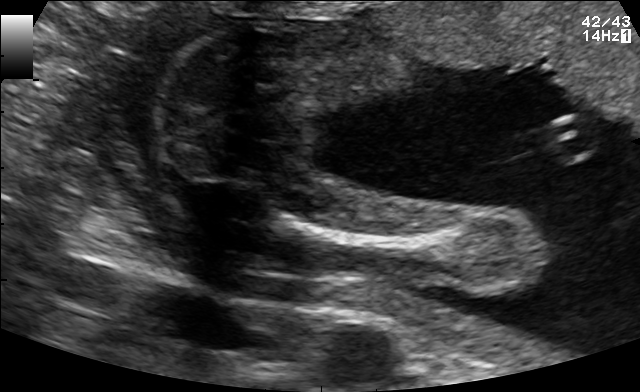
Which standard ultrasound plane is shown: fetal abdomen, fetal brain, fetal femur, fetal thorax, maternal cervix, or other? If it's fetal brain and one of the three standard brain planes (trans-thalamic, trans-cerebellum, trans-ventricular), name which.

Fetal femur